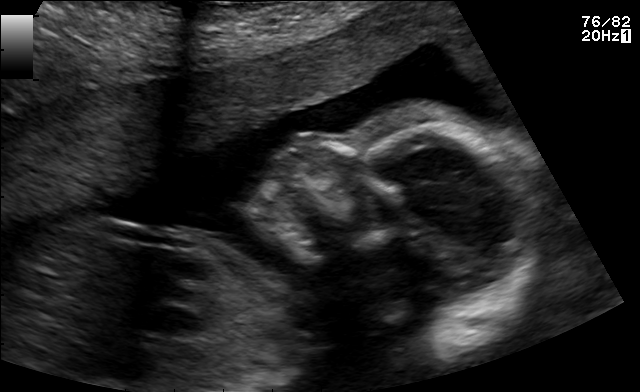
Identify the standard plane in this ultrasound image: fetal abdomen, fetal brain, fetal femur, fetal thorax, maternal cervix, or other. If it's fetal brain and one of the three standard brain planes (trans-thalamic, trans-cerebellum, trans-ventricular), name which.

Other